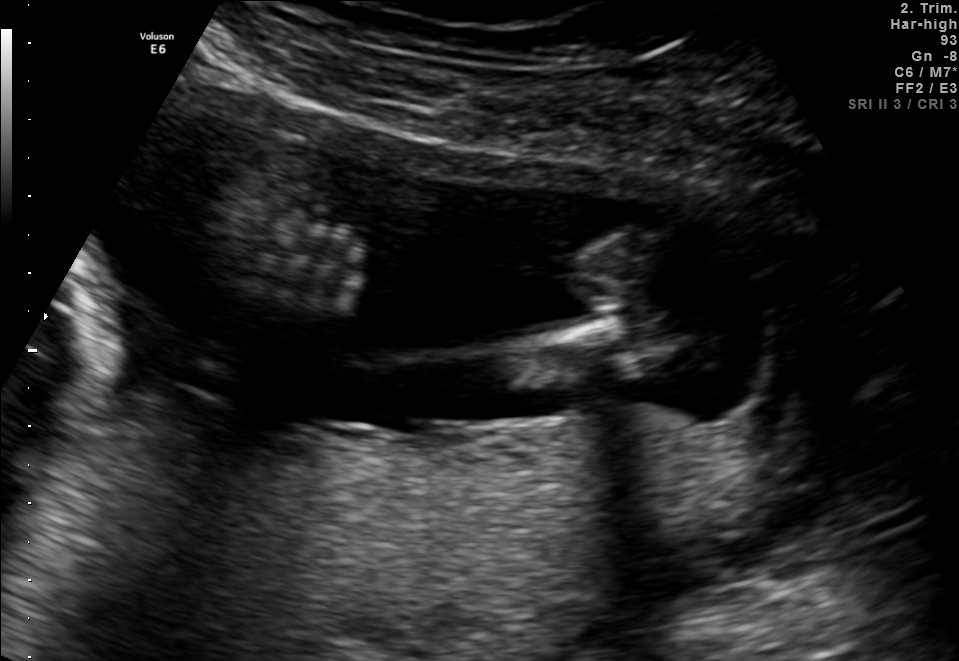
Identify the standard plane in this ultrasound image: fetal abdomen, fetal brain, fetal femur, fetal thorax, maternal cervix, or other. If it's fetal brain and one of the three standard brain planes (trans-thalamic, trans-cerebellum, trans-ventricular), name which.

Other